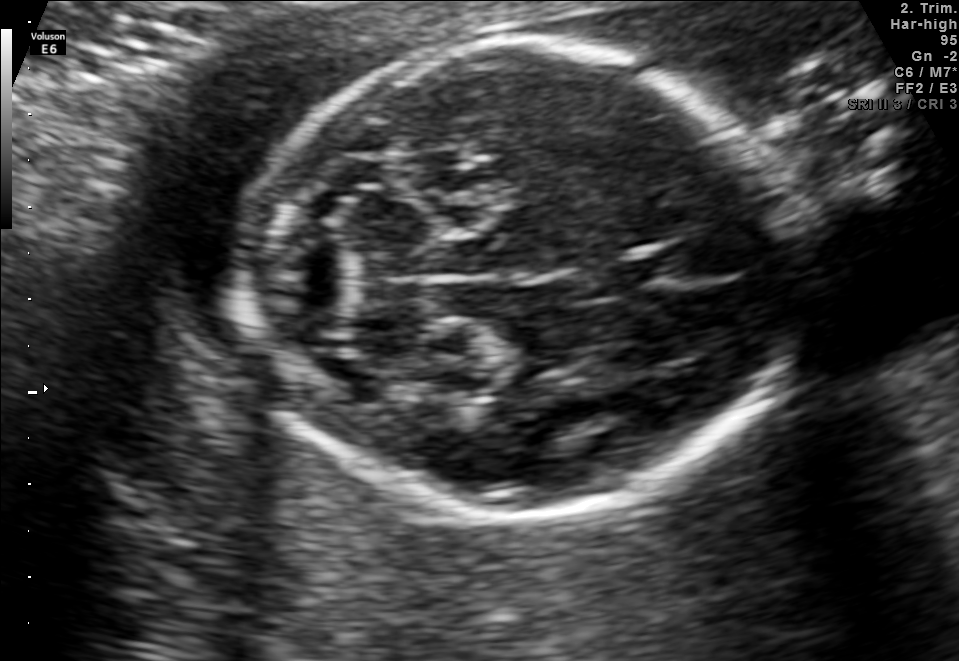
Fetal brain, trans-cerebellum plane. Where is the cavum septum pellucidum?

CSP bounding box: [582,250,660,302]